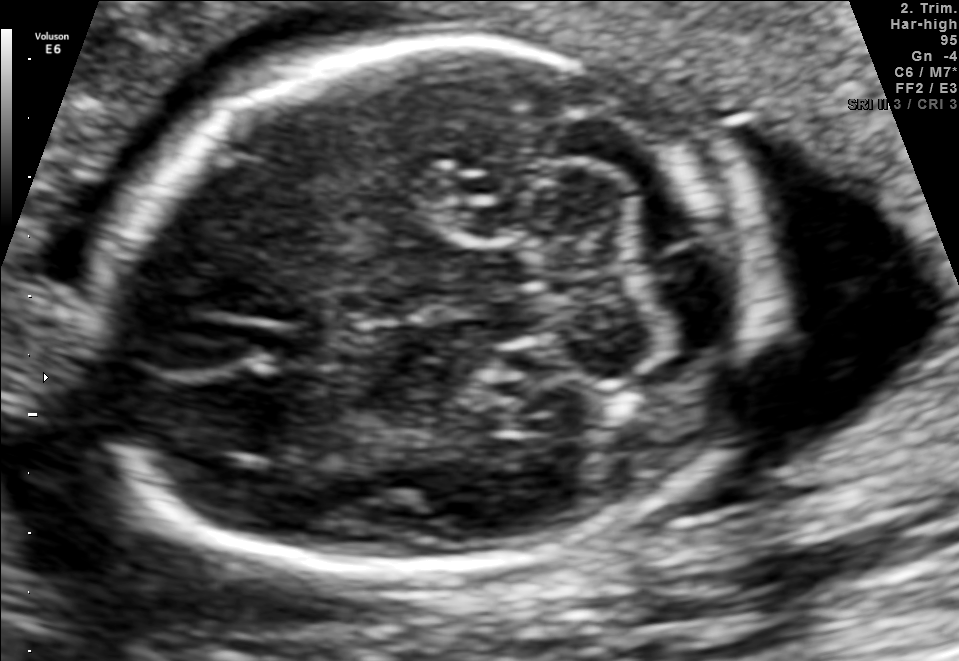
Fetal brain, trans-cerebellum plane. Locate the fetal head and, if visible, the cavum septum pellucidum (CSP) and lateral ventricle (LV). Give bounding boxes as [x1,y1,x2,y2].

Head: [85,45,748,578]
CSP: [254,324,340,370]